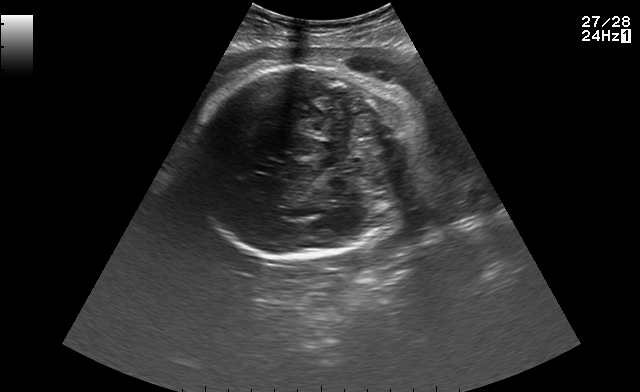
Fetal brain, trans-cerebellum plane. Locate the fetal head.

Head: [192,63,411,259]